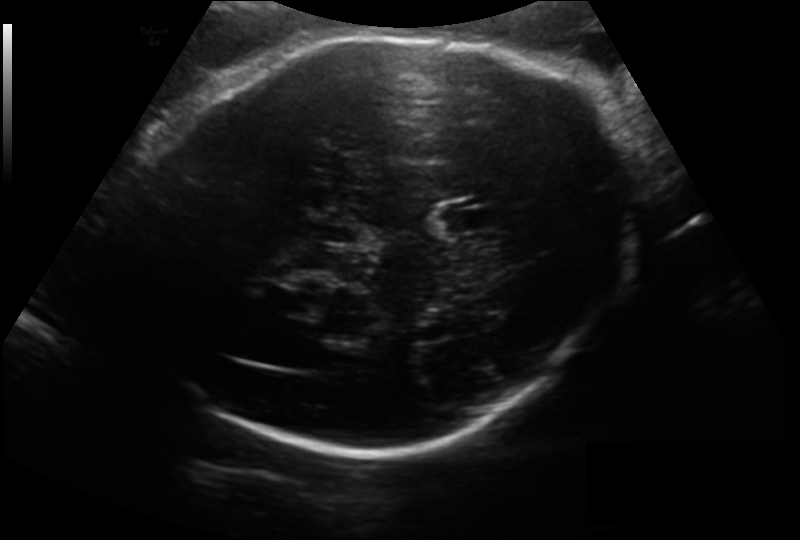
In this fetal head ultrasound, give the bounding box of the cavum septum pellucidum. Image width: 160.1 mm.

[436,197,503,238]